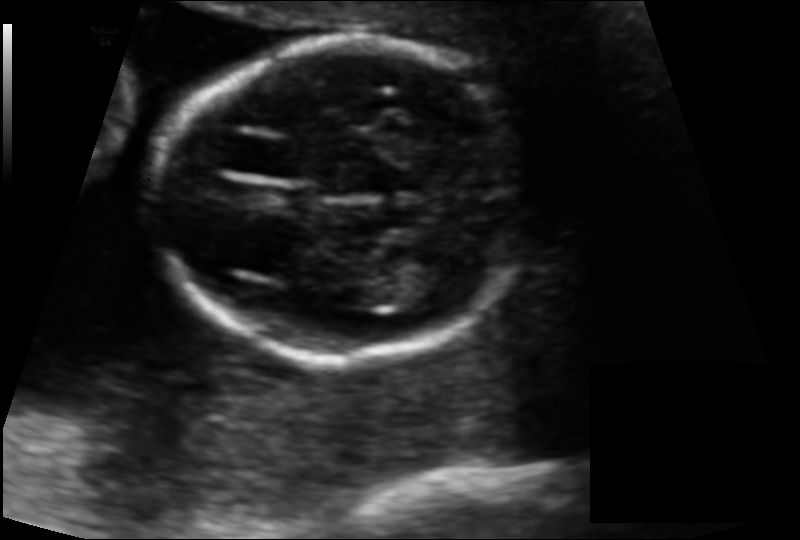
Estimate the fetal head circumference from this 2D ultrasound.

Head circumference: 131.2 mm (image width 92.0 mm).